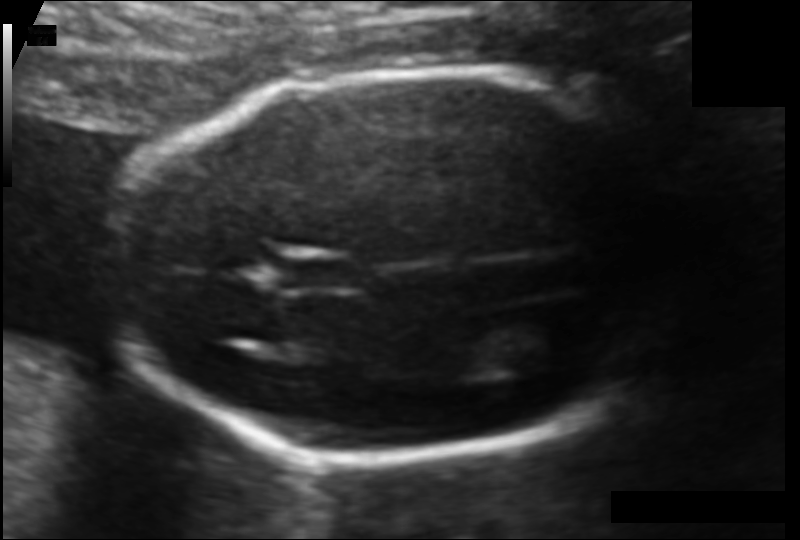
Fetal head ultrasound. Image width: 82.3 mm. Where is the cavum septum pellucidum?

CSP bounding box: [279,259,352,288]